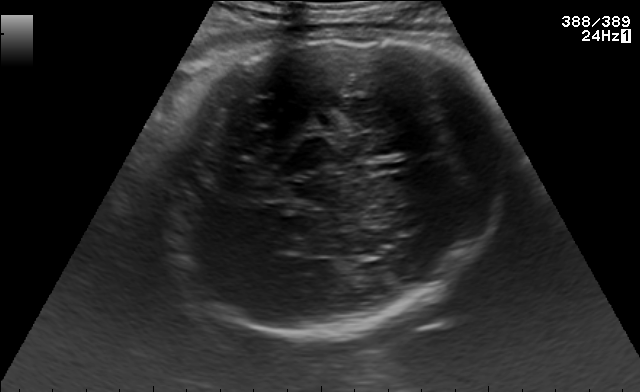
Identify the standard plane in this ultrasound image: fetal abdomen, fetal brain, fetal femur, fetal thorax, maternal cervix, or other. If it's fetal brain and one of the three standard brain planes (trans-thalamic, trans-cerebellum, trans-ventricular), name which.

Fetal brain (trans-thalamic plane)